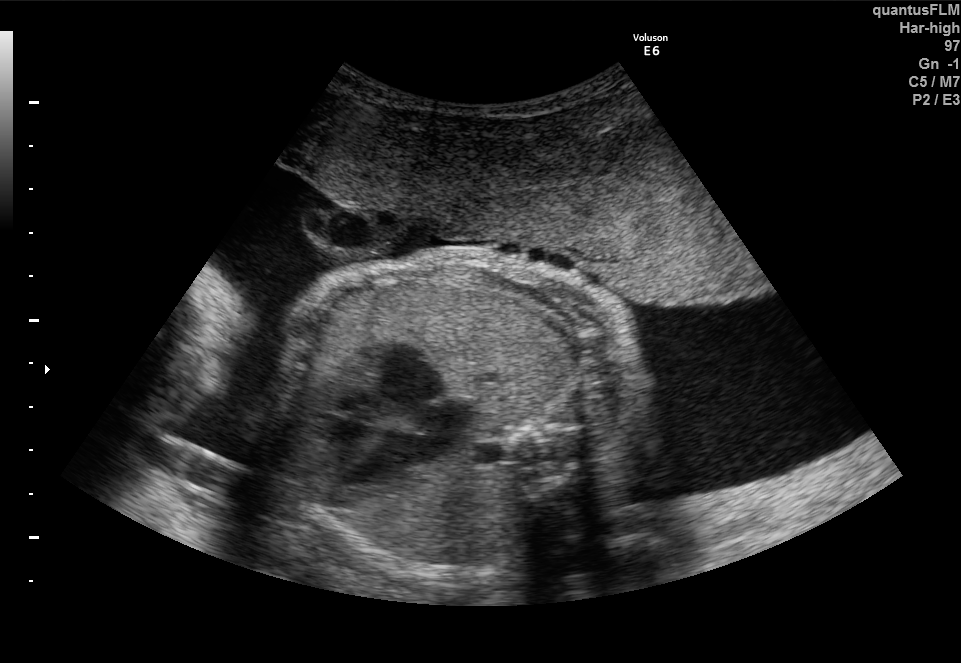
Which standard ultrasound plane is shown: fetal abdomen, fetal brain, fetal femur, fetal thorax, maternal cervix, or other? If it's fetal brain and one of the three standard brain planes (trans-thalamic, trans-cerebellum, trans-ventricular), name which.

Fetal thorax